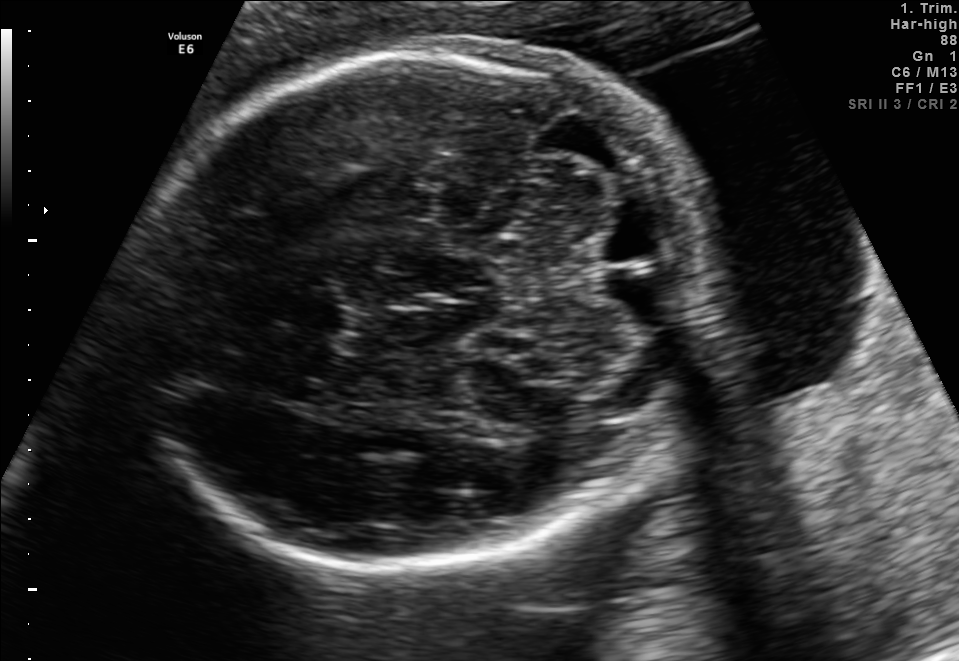
In this fetal brain, trans-cerebellum plane, give the bounding box of the fetal head.

[128,43,717,566]